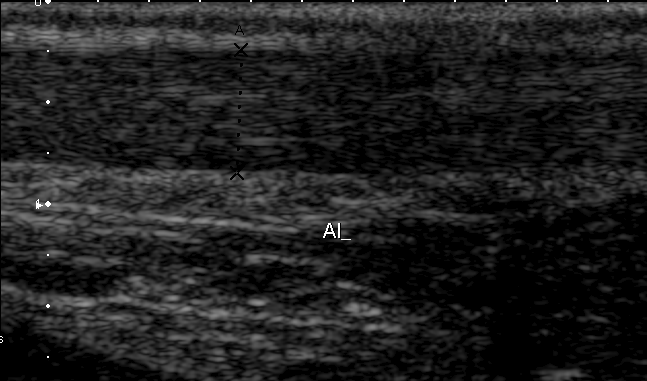
Which standard ultrasound plane is shown: fetal abdomen, fetal brain, fetal femur, fetal thorax, maternal cervix, or other? If it's fetal brain and one of the three standard brain planes (trans-thalamic, trans-cerebellum, trans-ventricular), name which.

Other